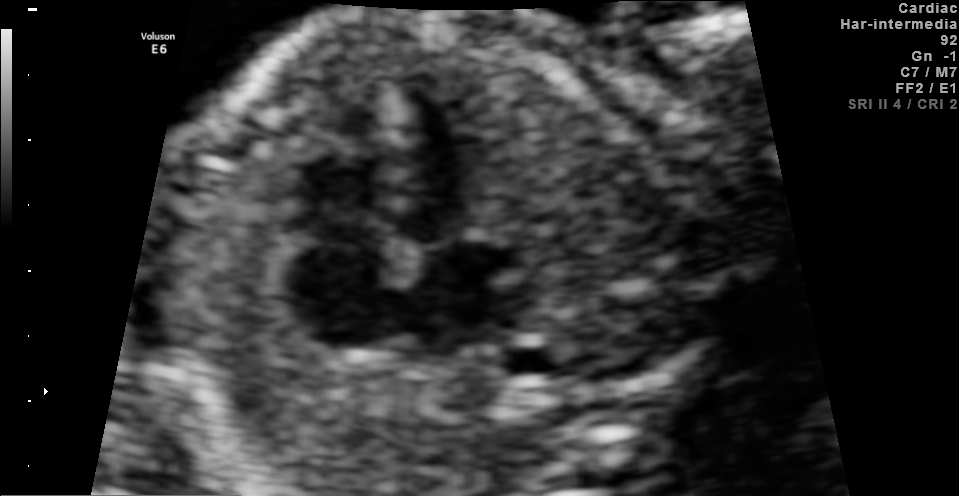
Classify this ultrasound image as one of these — fetal abdomen, fetal brain, fetal femur, fetal thorax, maternal cervix, or other. If it's fetal brain and one of the three standard brain planes (trans-thalamic, trans-cerebellum, trans-ventricular), name which.

Fetal thorax